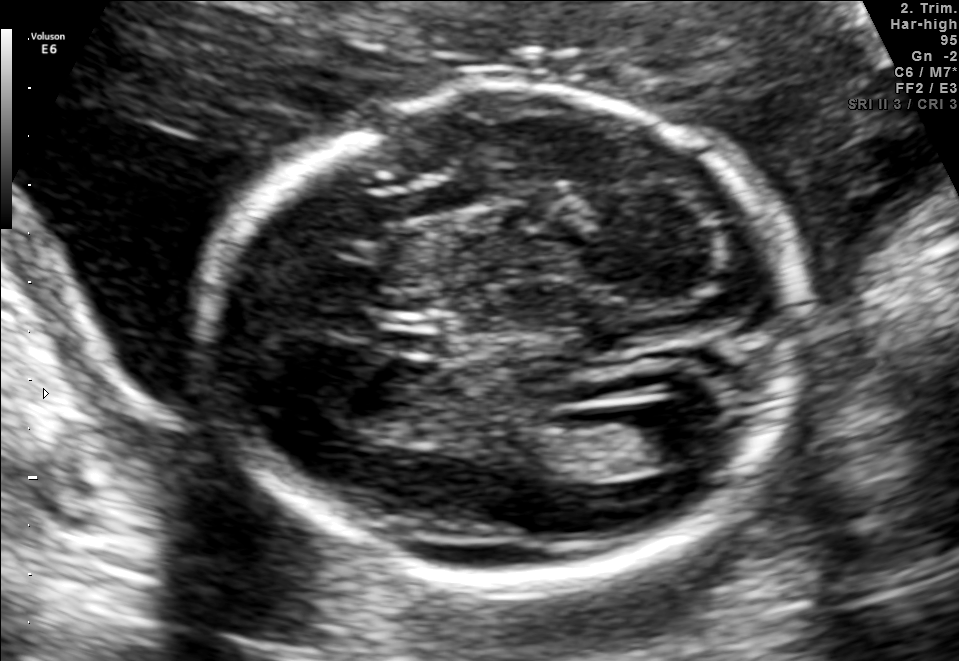
Fetal brain, trans-ventricular plane. Locate the lateral ventricle.

Lateral ventricle: [611,401,715,475]